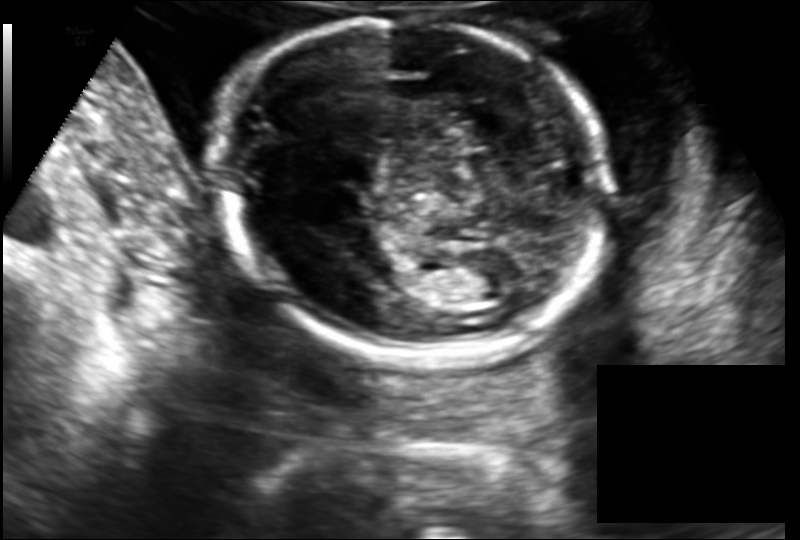
In this fetal head ultrasound, give the bounding box of the fetal head. Image width: 119.1 mm.

[214,20,607,361]